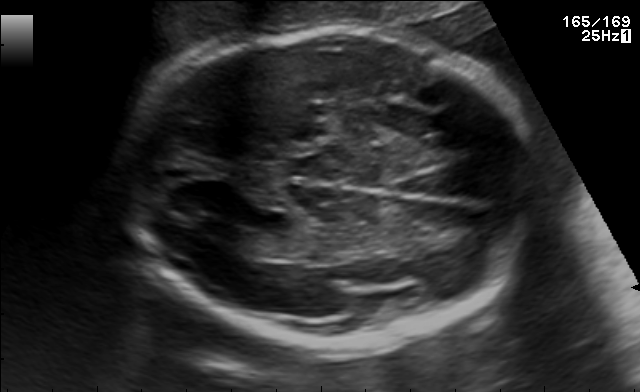
This is a 2D ultrasound frame. Does it show fetal abdomen, fetal brain, fetal femur, fetal thorax, maternal cervix, or other? If it's fetal brain and one of the three standard brain planes (trans-thalamic, trans-cerebellum, trans-ventricular), name which.

Fetal brain (trans-ventricular plane)